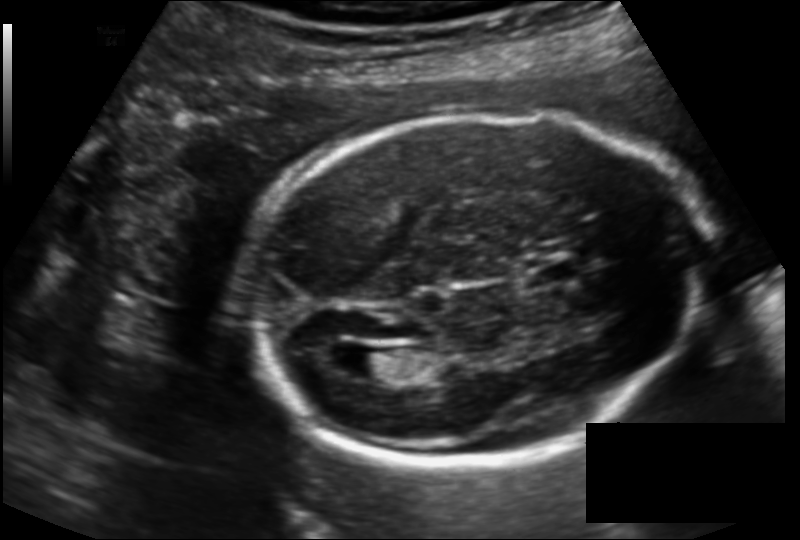
From this fetal ultrasound, estimate the head circumference (image width 114.4 mm).

Head circumference: 186.2 mm.